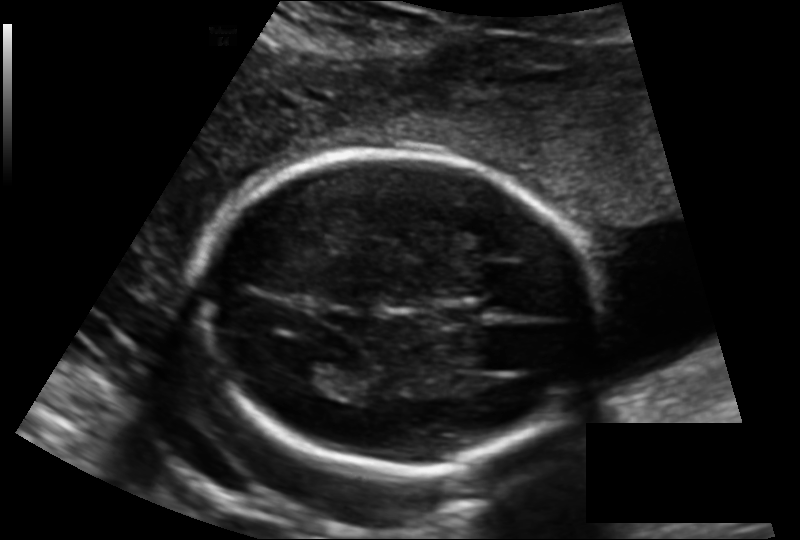
Fetal head ultrasound. Image width: 114.7 mm. Where is the fetal head?

Head bounding box: [202,150,596,472]